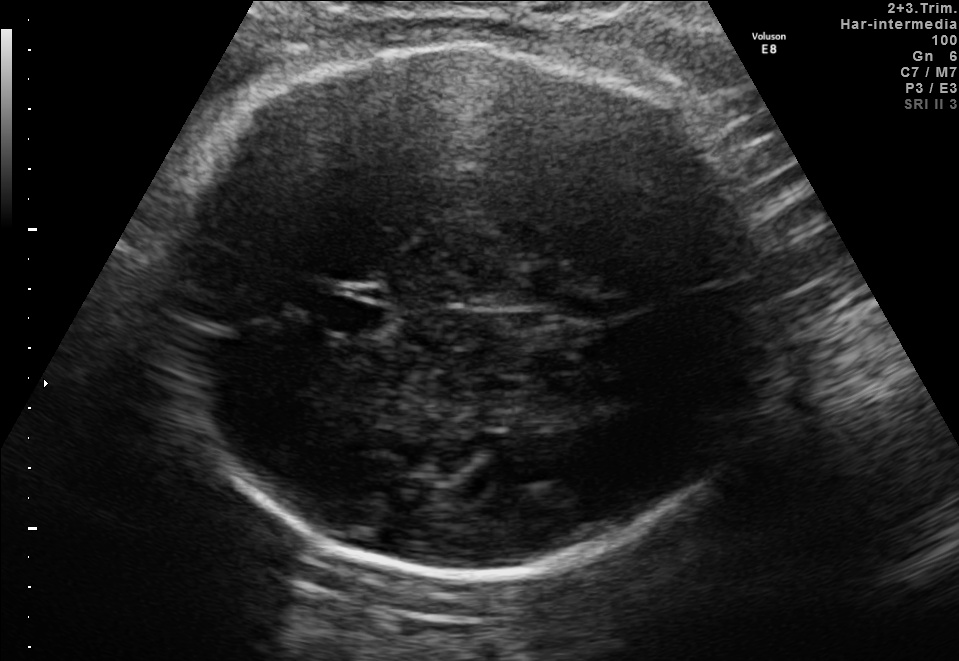
Fetal brain, trans-thalamic plane. Locate the cavum septum pellucidum.

CSP: [322,292,384,340]